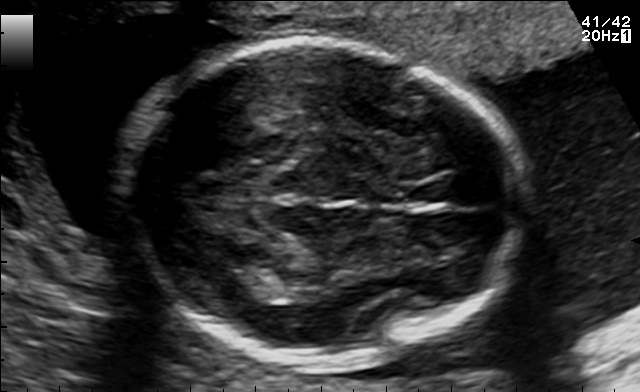
Fetal brain, trans-thalamic plane. Give [x1,y1,x2,y2] bounding boxes for each visible structure among: fetal head, CSP, LV.

Head: [119,44,524,362]